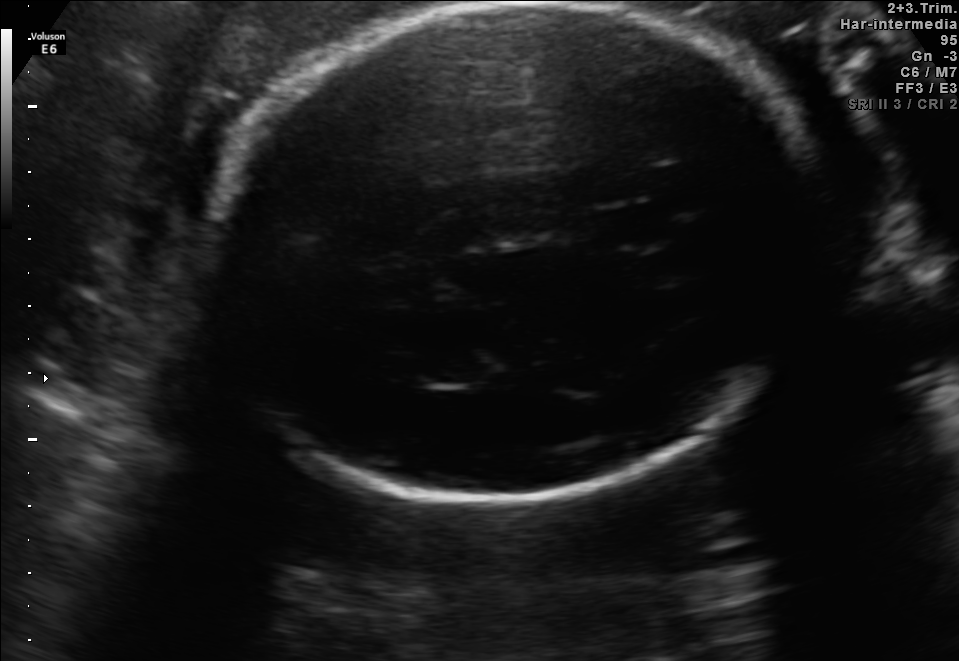
Fetal brain, trans-thalamic plane. Locate the cavum septum pellucidum.

CSP: [589,202,663,249]